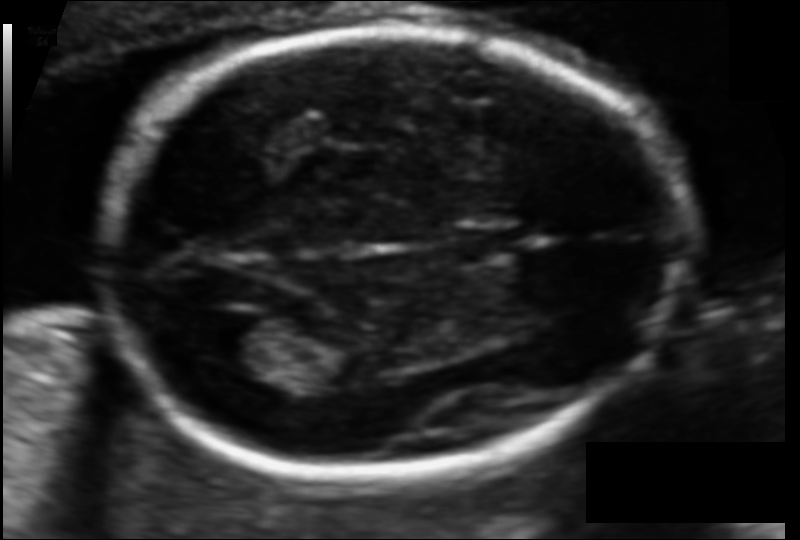
Fetal head ultrasound. Image width: 77.8 mm. Locate the lateral ventricle.

Lateral ventricle: [188,309,266,363]